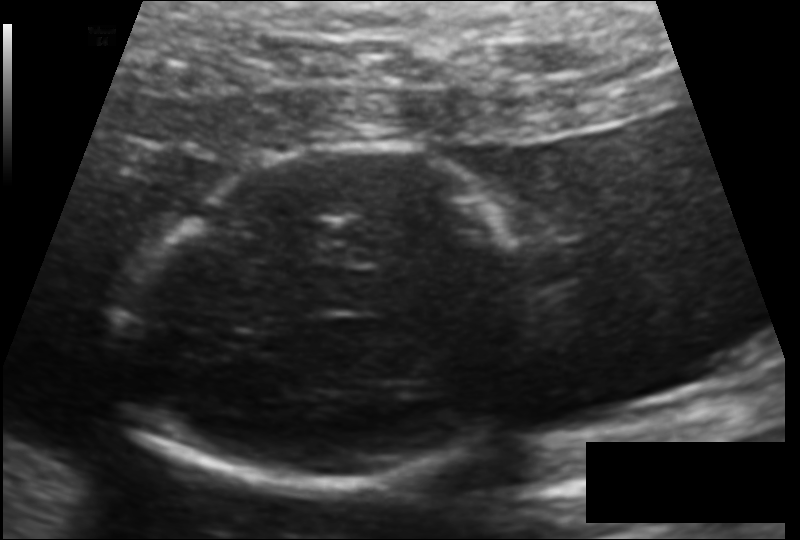
Estimate the fetal head circumference from this 2D ultrasound. Image width: 99.4 mm.

Head circumference: 155.6 mm.